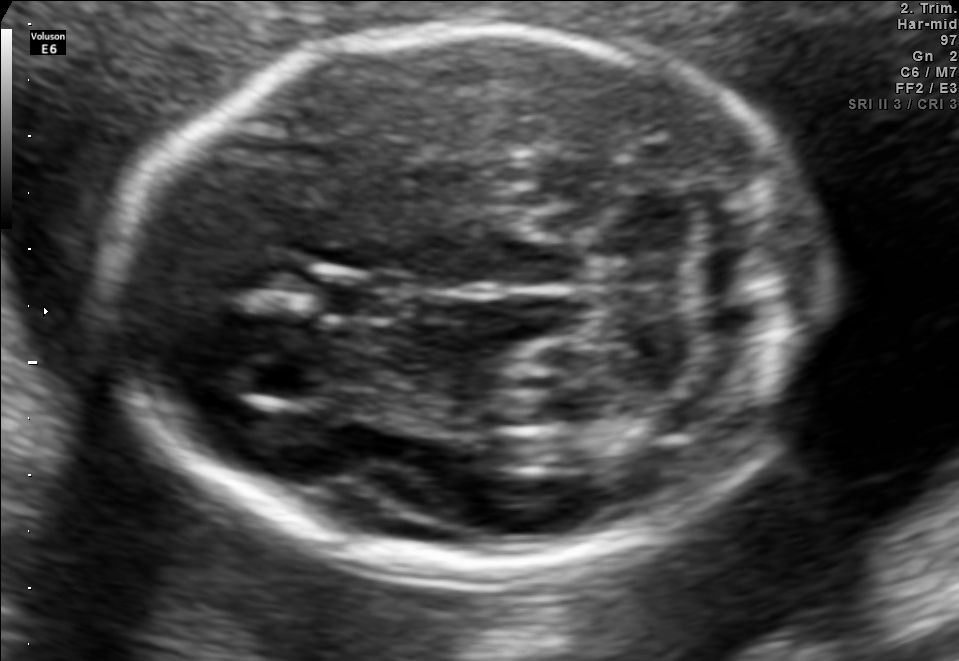
In this fetal brain, trans-cerebellum plane, give the bounding box of the cavum septum pellucidum.

[321,275,405,321]